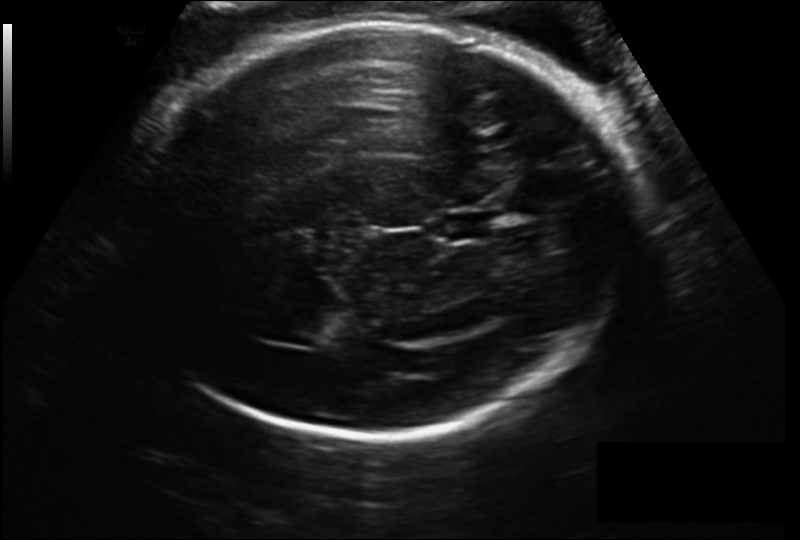
Fetal head ultrasound. Image width: 164.9 mm. Where is the fetal head?

Head bounding box: [127,20,625,435]